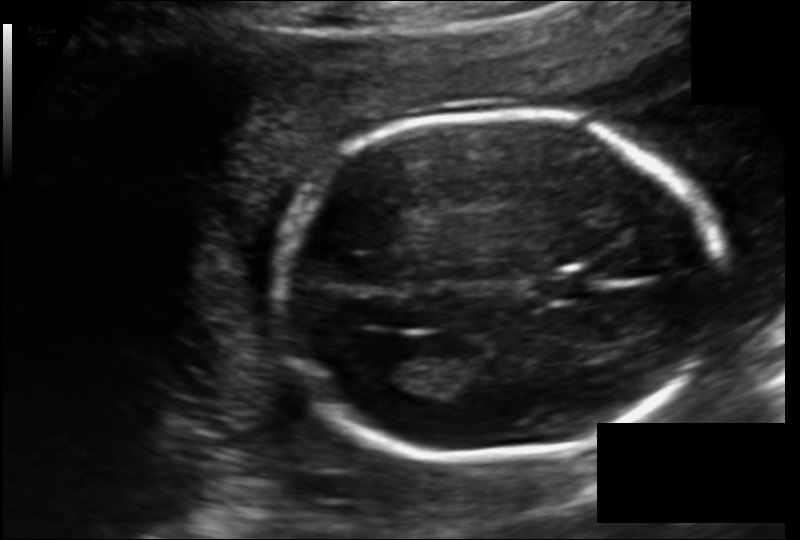
Fetal head ultrasound. Image width: 107.8 mm. Give [x1,y1,x2,y2] bounding boxes for each visible structure among: fetal head, CSP, LV.

Head: [274,110,729,454]
CSP: [534,268,592,307]
Lateral ventricle: [368,346,439,396]